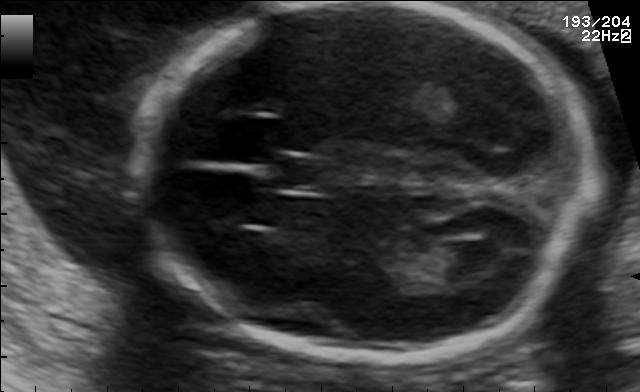
In this fetal brain, trans-ventricular plane, give the bounding box of the fetal head.

[125,3,604,363]